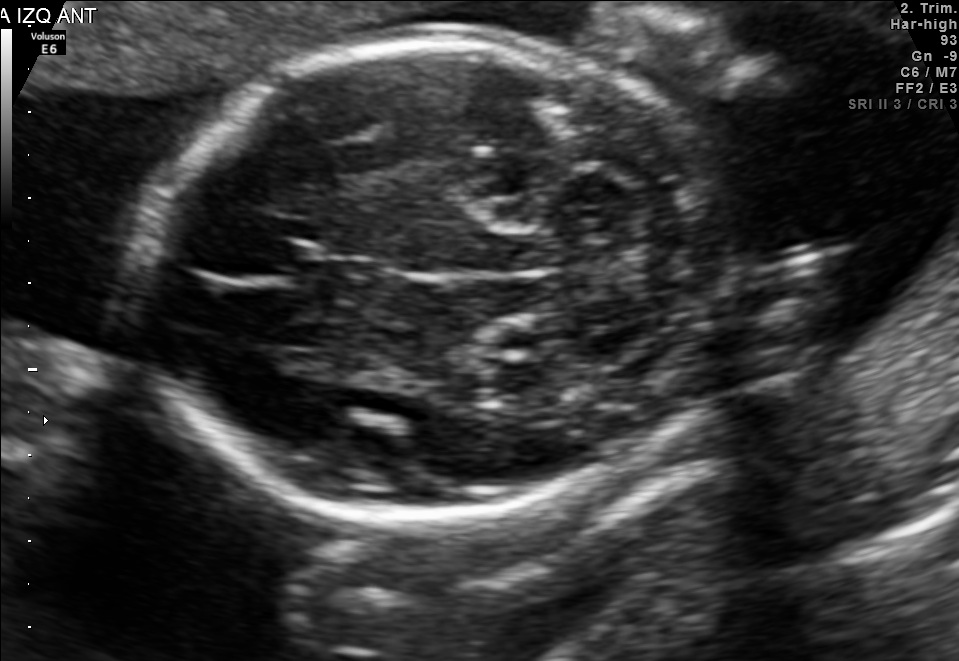
In this fetal brain, trans-cerebellum plane, give the bounding box of the fetal head.

[139,33,740,520]